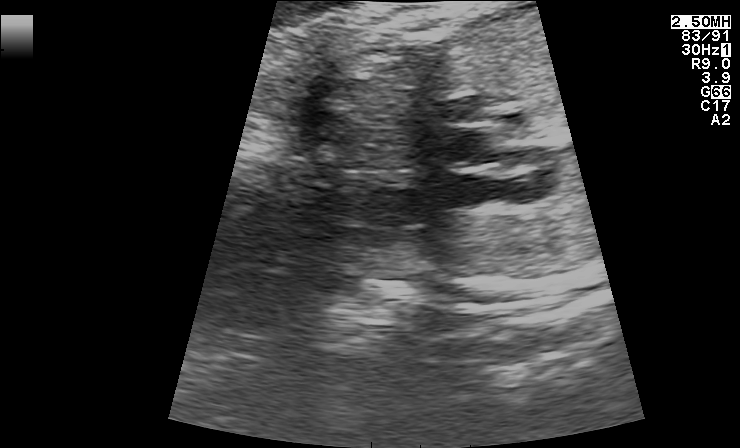
Which standard ultrasound plane is shown: fetal abdomen, fetal brain, fetal femur, fetal thorax, maternal cervix, or other? If it's fetal brain and one of the three standard brain planes (trans-thalamic, trans-cerebellum, trans-ventricular), name which.

Fetal thorax